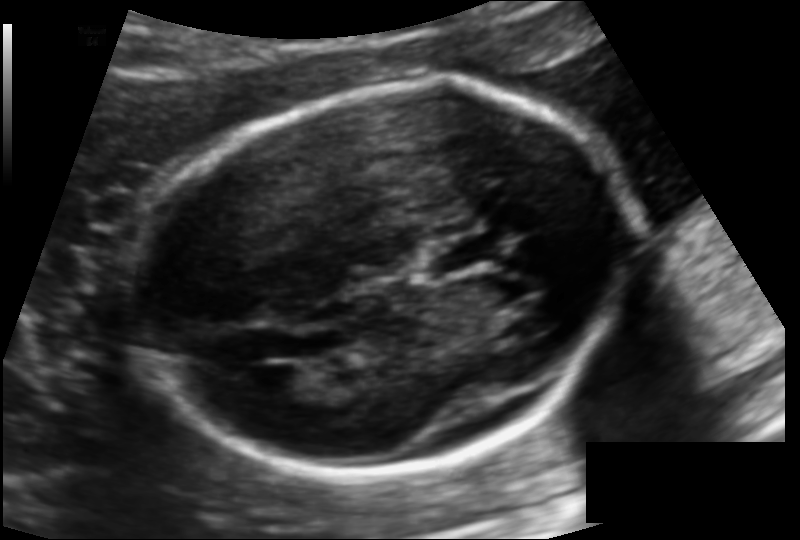
Estimate the fetal head circumference from this 2D ultrasound. Image width: 99.2 mm.

Head circumference: 176.3 mm.